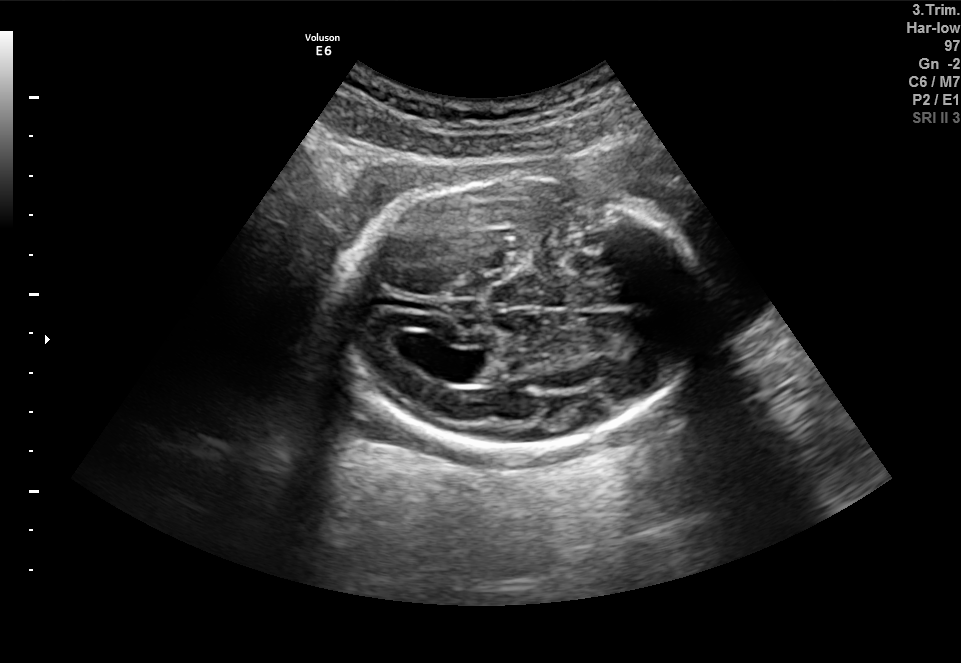
Fetal brain, trans-ventricular plane. Give [x1,y1,x2,y2] bounding boxes for each visible structure among: fetal head, CSP, LV.

Head: [332,174,709,455]